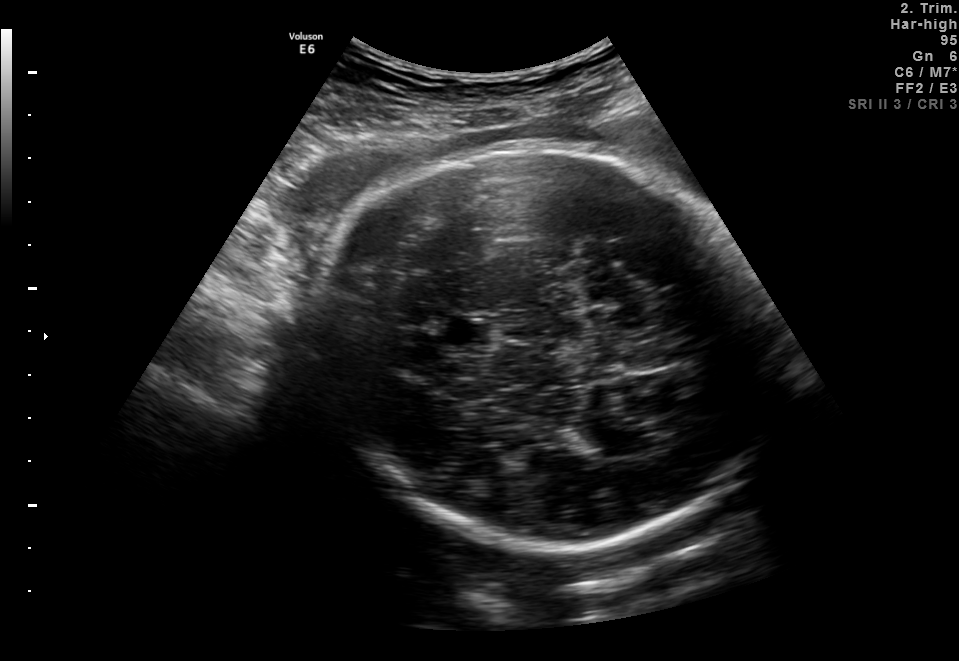
In this fetal brain, trans-thalamic plane, give the bounding box of the lateral ventricle.

[563,421,624,454]